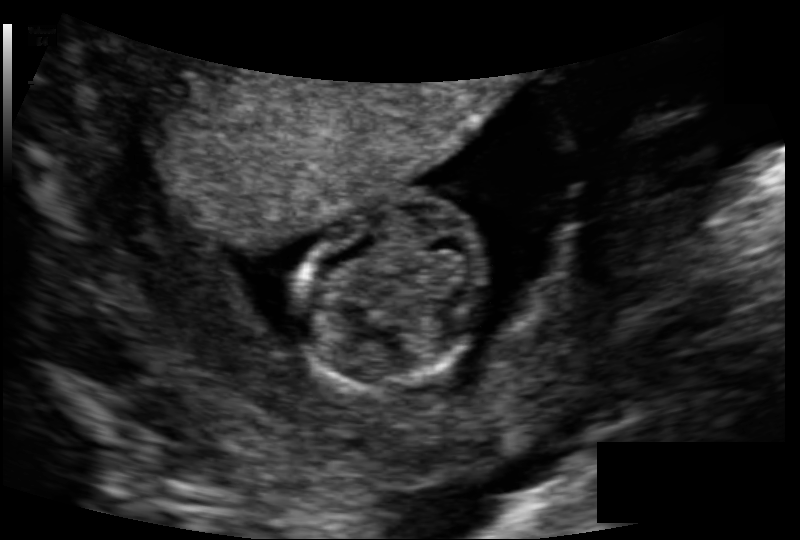
What is the fetal head circumference? Image width is 94.2 mm.

75.8 mm